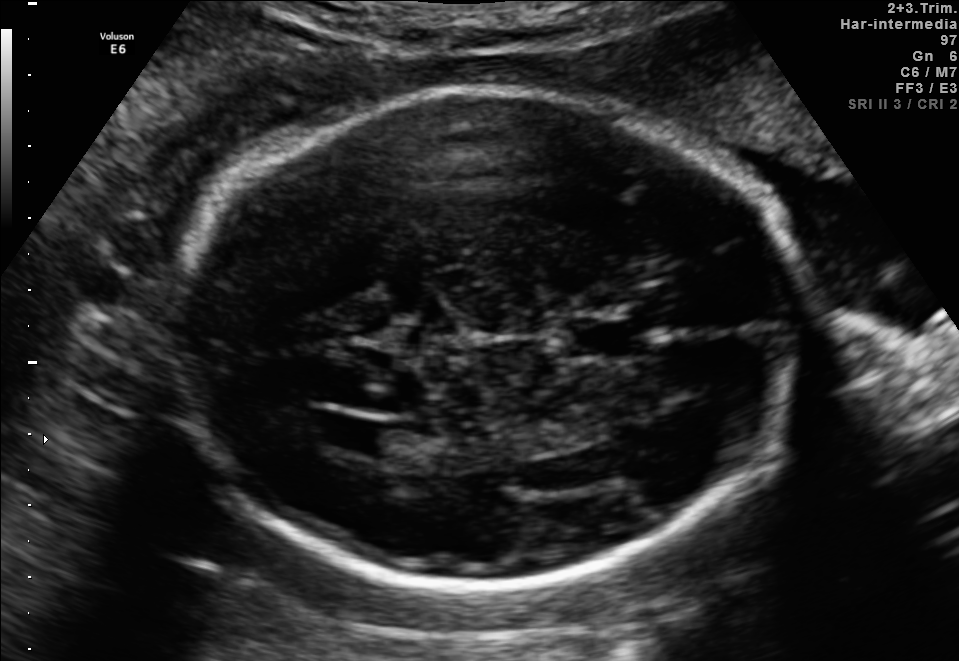
Classify this ultrasound image as one of these — fetal abdomen, fetal brain, fetal femur, fetal thorax, maternal cervix, or other. If it's fetal brain and one of the three standard brain planes (trans-thalamic, trans-cerebellum, trans-ventricular), name which.

Fetal brain (trans-ventricular plane)